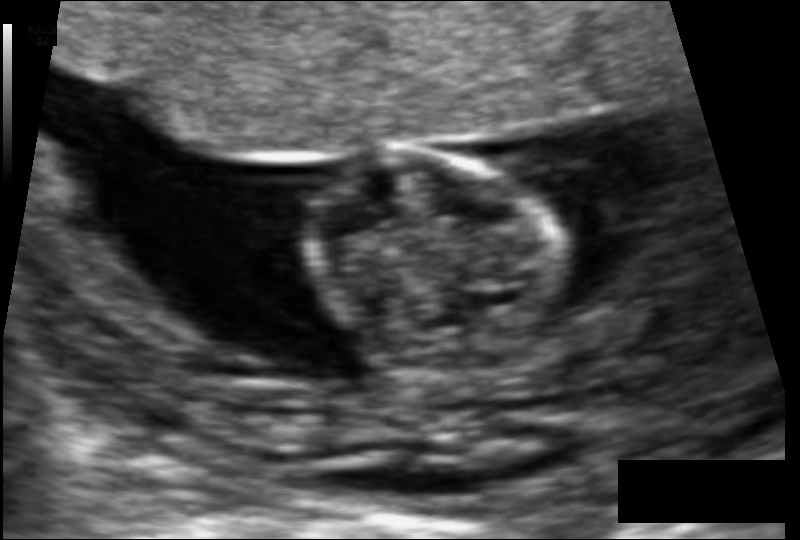
Fetal head ultrasound. Image width: 63.2 mm. Locate the fetal head.

Head: [306,150,571,377]